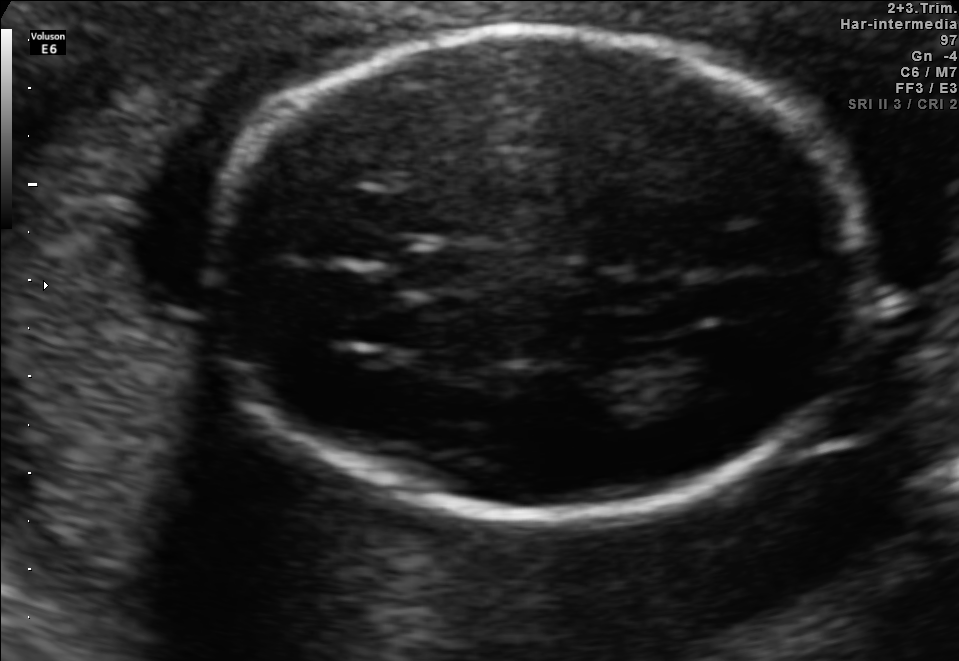
Fetal brain, trans-thalamic plane. Where is the cavum septum pellucidum?

CSP bounding box: [398,246,483,295]